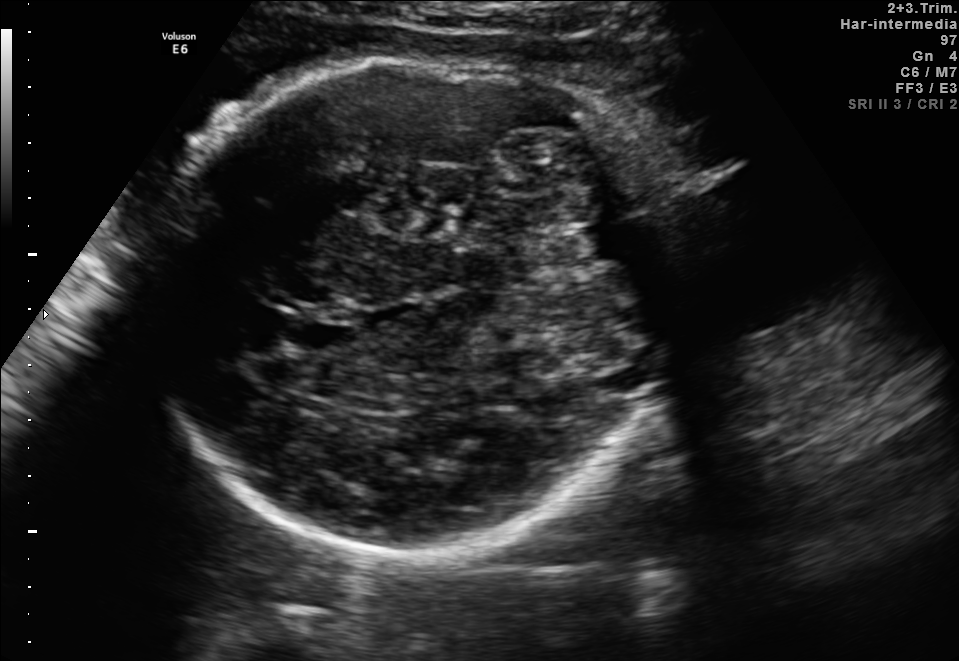
Fetal brain, trans-thalamic plane. Where is the cavum septum pellucidum?

CSP bounding box: [288,314,357,350]